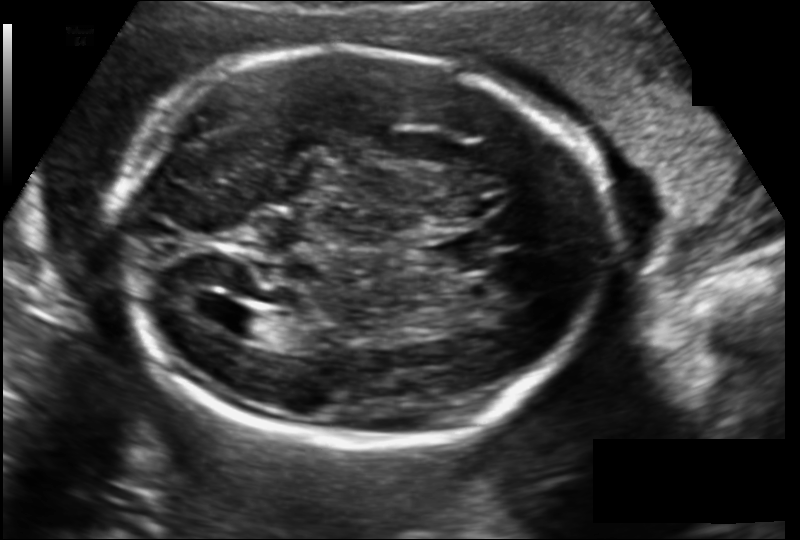
In this fetal head ultrasound, give the bounding box of the lateral ventricle. Image width: 119.2 mm.

[219,305,276,343]